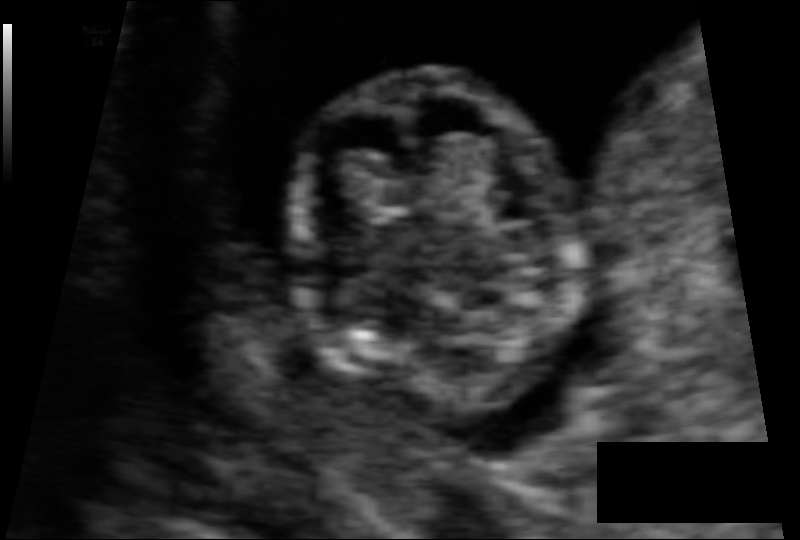
Measure the fetal head circumference shown in this ultrasound image. Image width: 52.5 mm.

Head circumference: 67.8 mm.